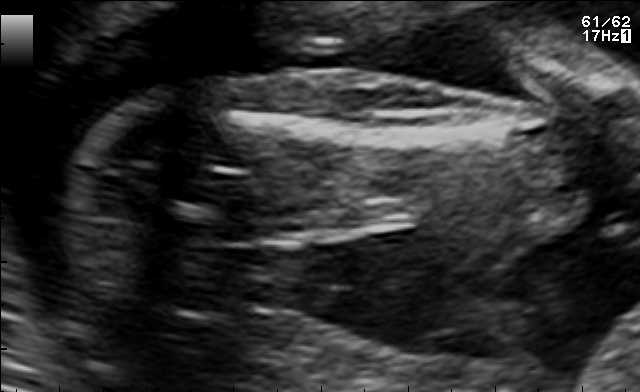
Which standard ultrasound plane is shown: fetal abdomen, fetal brain, fetal femur, fetal thorax, maternal cervix, or other? If it's fetal brain and one of the three standard brain planes (trans-thalamic, trans-cerebellum, trans-ventricular), name which.

Fetal femur